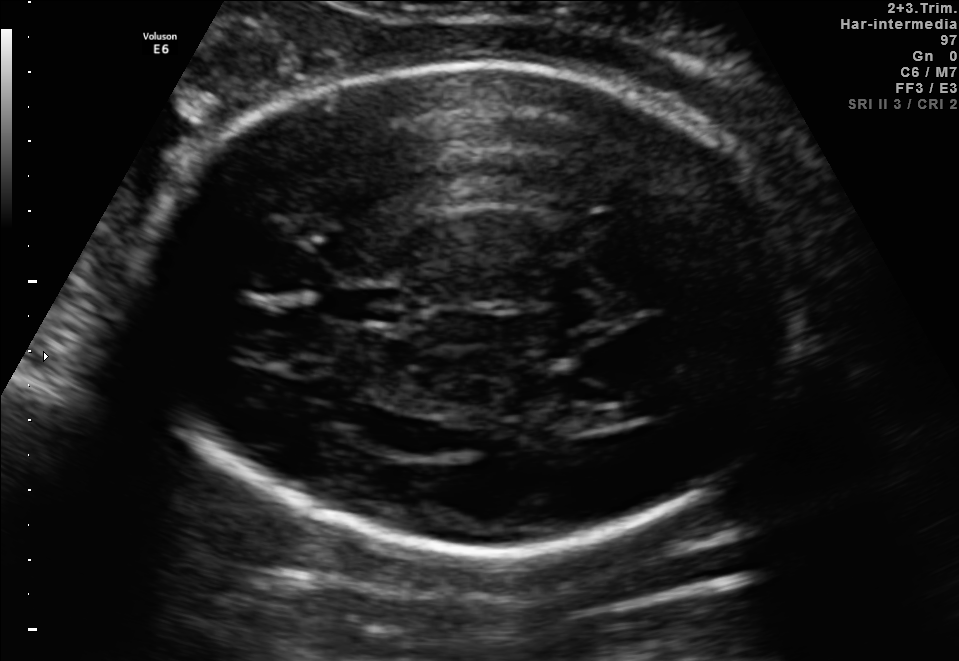
Fetal brain, trans-ventricular plane. Locate the fetal head.

Head: [137,56,816,563]